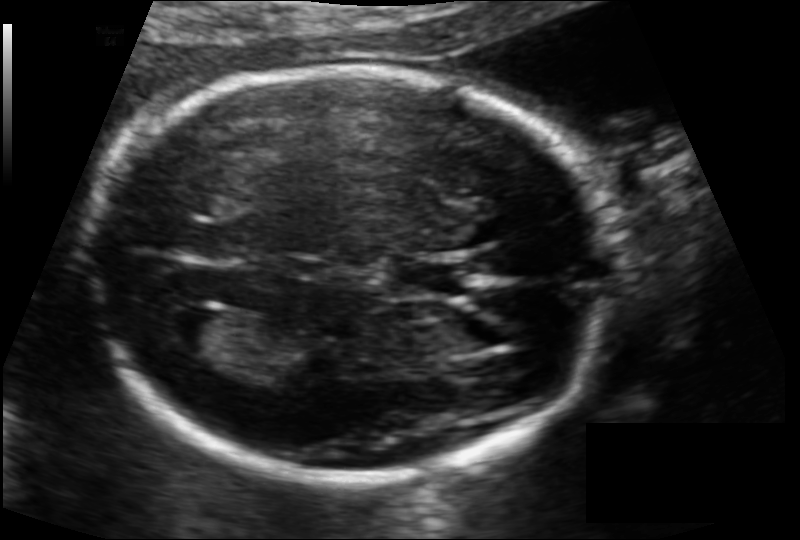
Estimate the fetal head circumference from this 2D ultrasound.

Head circumference: 172.2 mm (image width 91.1 mm).